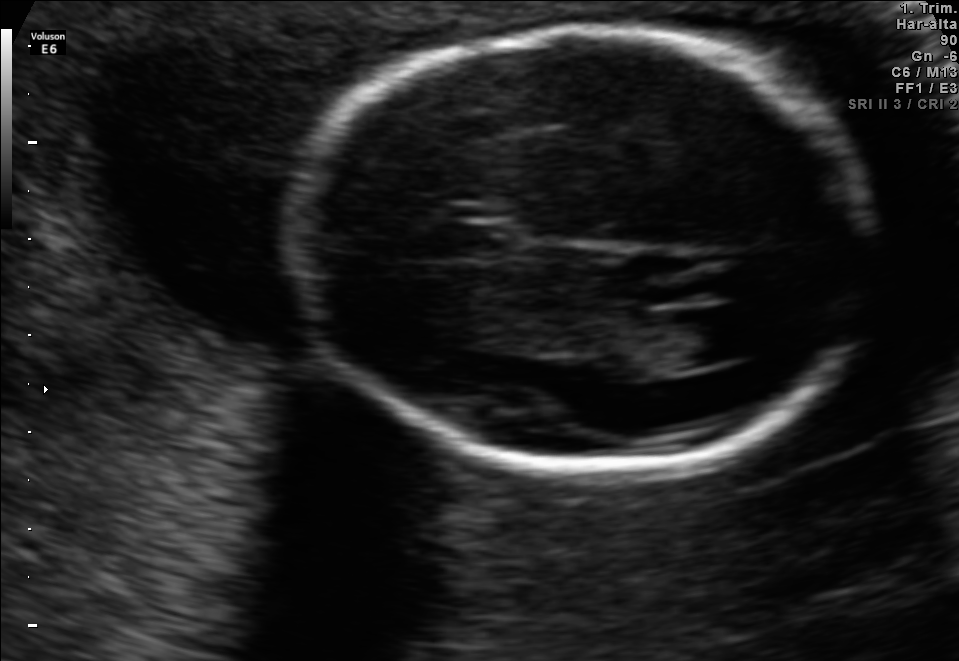
Fetal brain, trans-ventricular plane. Locate the cavum septum pellucidum.

CSP: [422,224,518,259]